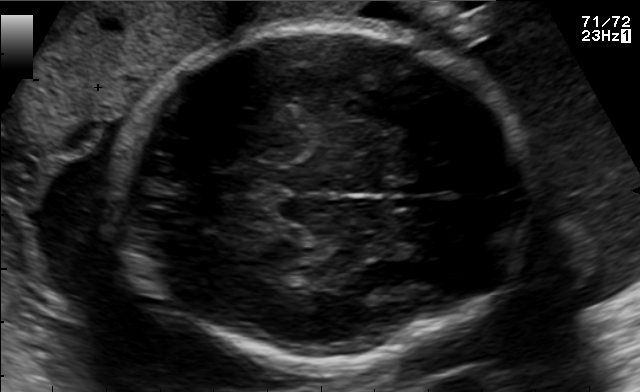
Fetal brain, trans-thalamic plane. Give [x1,y1,x2,y2] bounding boxes for each visible structure among: fetal head, CSP, LV.

Head: [112,27,528,364]